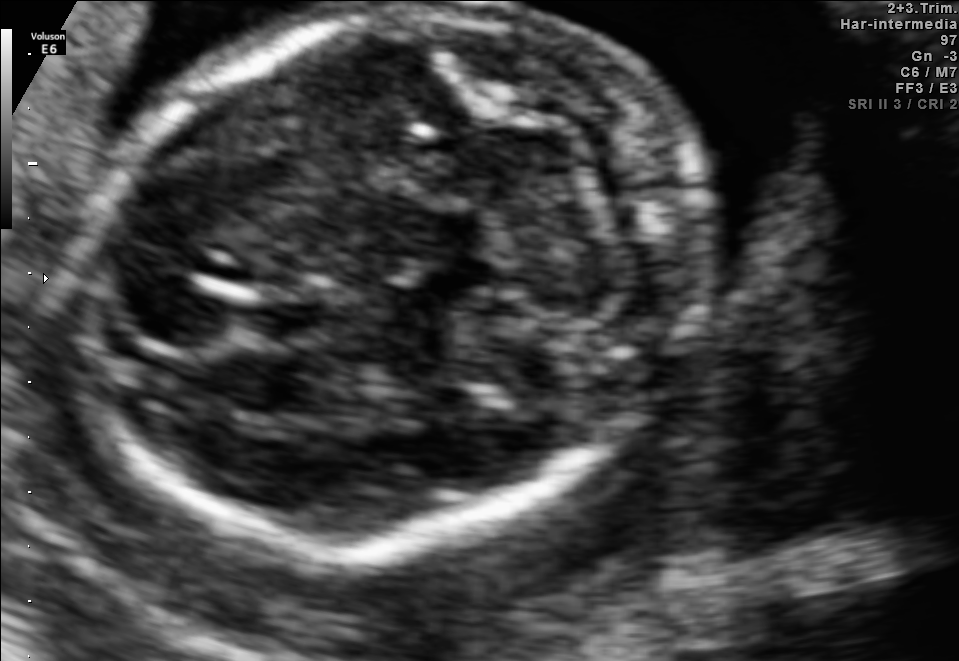
Fetal brain, trans-cerebellum plane. Locate the fetal head and, if visible, the cavum septum pellucidum (CSP) and lateral ventricle (LV). Give bounding boxes as [x1,y1,x2,y2].

Head: [83,6,700,543]